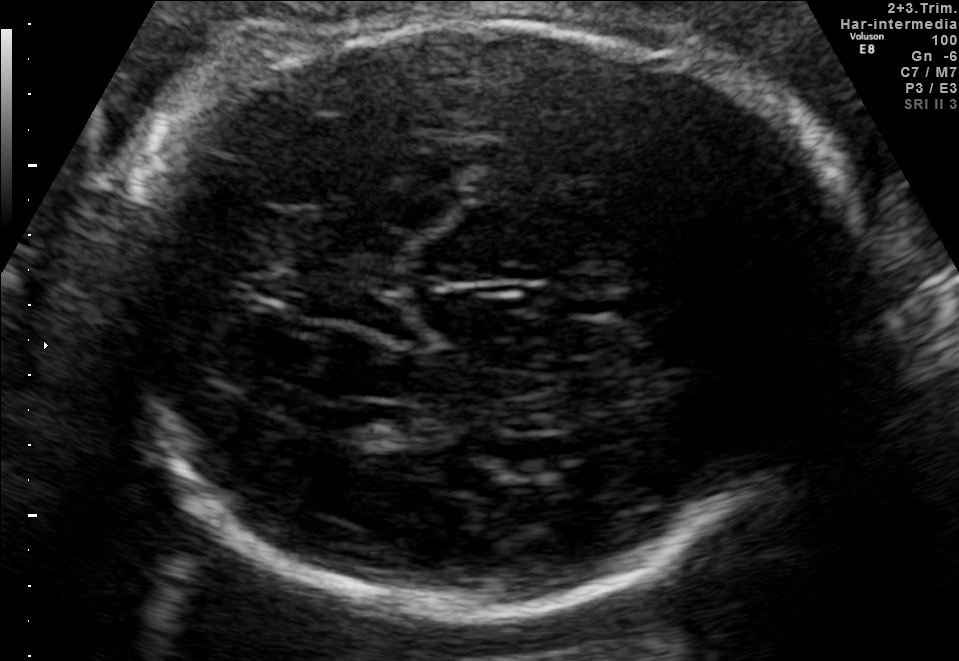
Fetal brain, trans-thalamic plane. Where is the fetal head?

Head bounding box: [119,19,866,616]